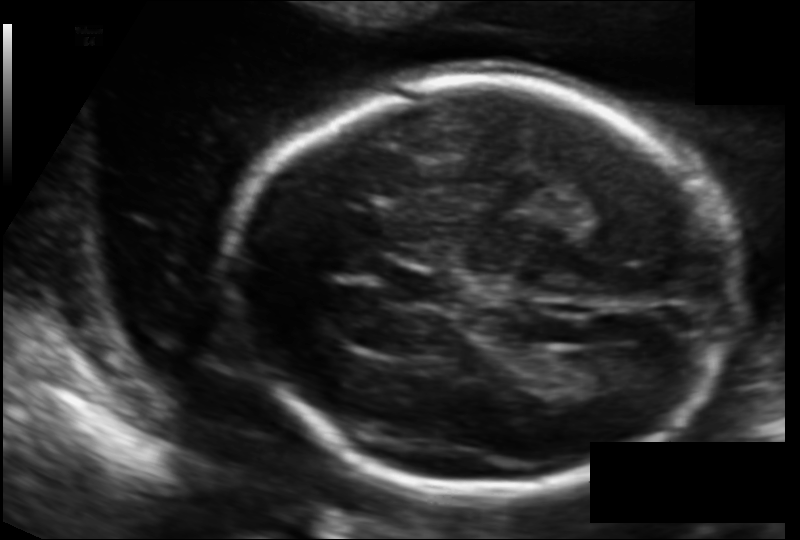
Fetal head ultrasound. Image width: 100.4 mm. Give [x1,y1,x2,y2] bounding boxes for each visible structure among: fetal head, CSP, LV.

Head: [225,78,737,494]
CSP: [383,260,463,316]
Lateral ventricle: [565,348,640,394]